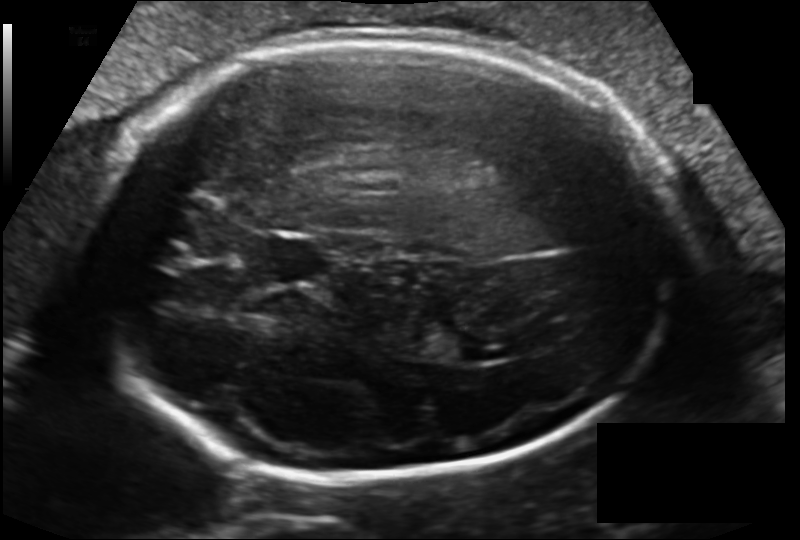
Fetal head ultrasound. Image width: 129.6 mm. Locate the fetal head.

Head: [90,36,677,478]